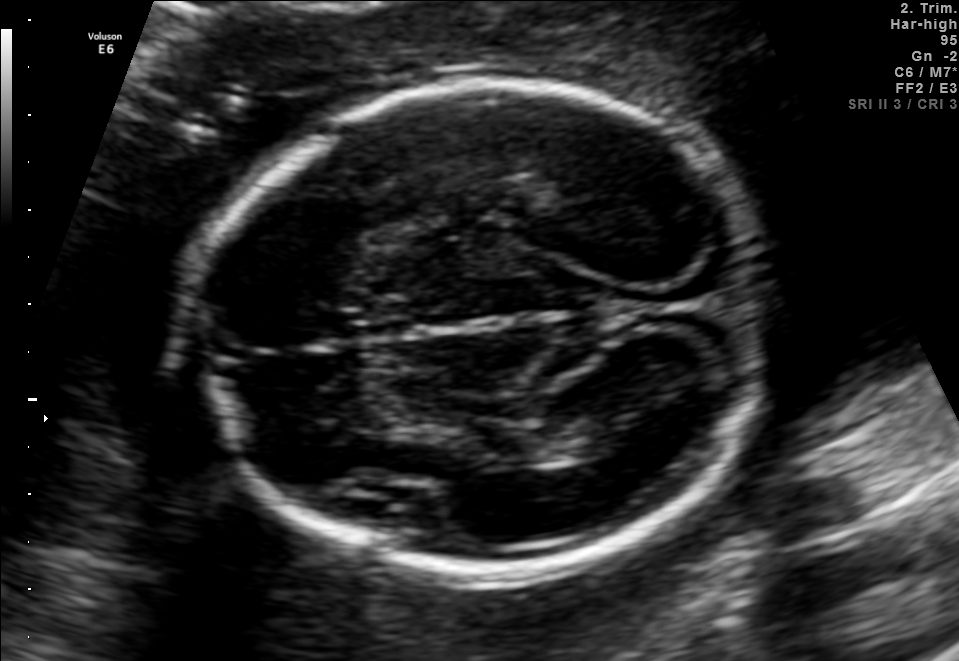
Fetal brain, trans-thalamic plane. Give [x1,y1,x2,y2] bounding boxes for each visible structure among: fetal head, CSP, LV.

Head: [194,82,777,563]
Lateral ventricle: [532,408,640,468]